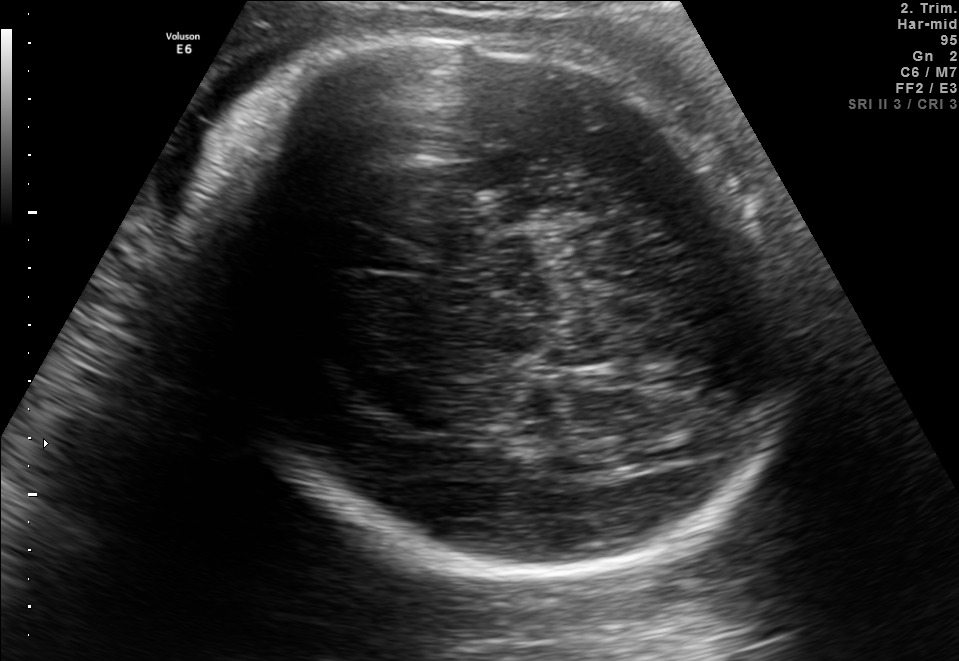
Fetal brain, trans-thalamic plane. Where is the fetal head?

Head bounding box: [196,23,777,586]